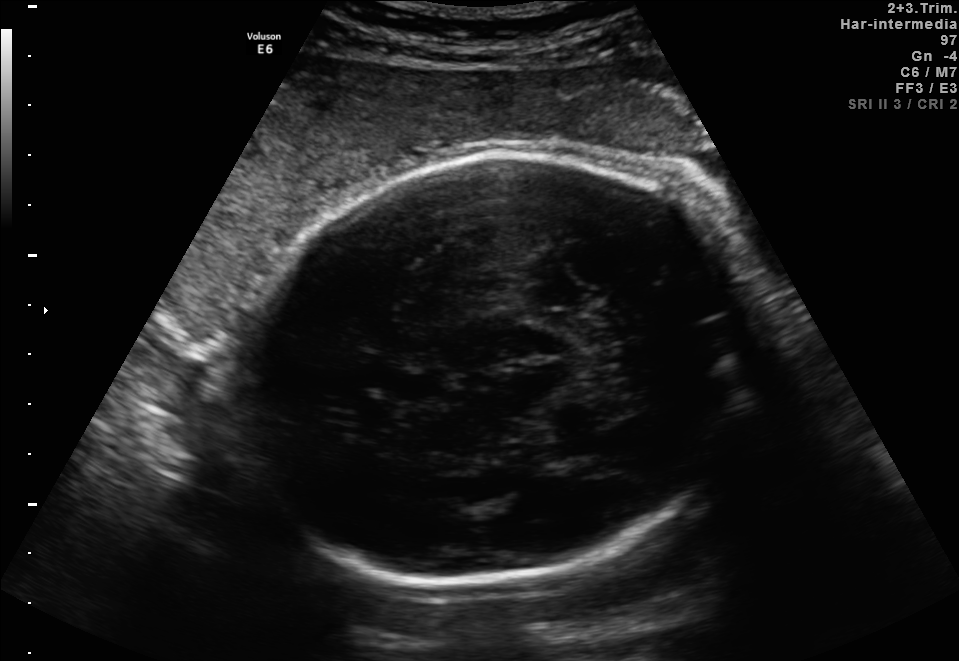
Fetal brain, trans-thalamic plane. Where is the fetal head?

Head bounding box: [227,151,756,584]